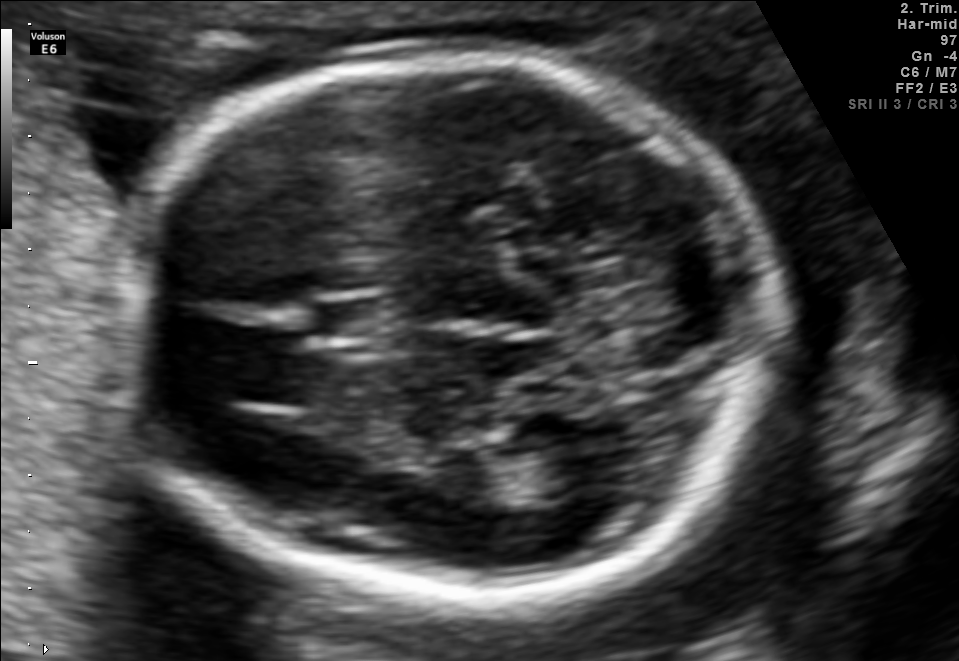
Fetal brain, trans-thalamic plane. Where is the lateral ventricle?

Lateral ventricle bounding box: [480,433,609,511]